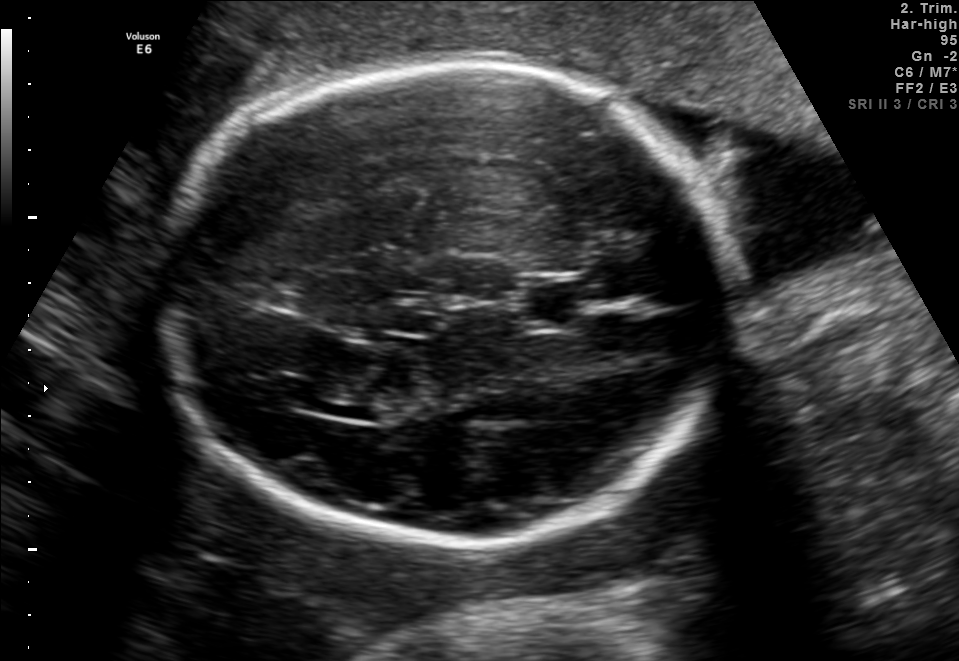
In this fetal brain, trans-thalamic plane, give the bounding box of the cavum septum pellucidum.

[522,280,583,327]